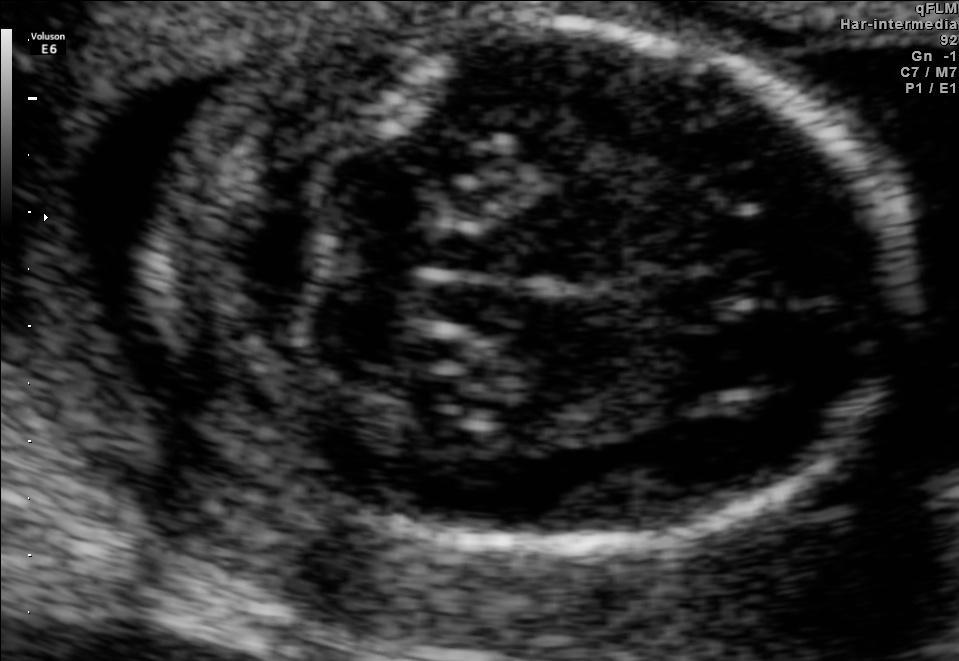
Fetal brain, trans-cerebellum plane. Locate the fetal head and, if visible, the cavum septum pellucidum (CSP) and lateral ventricle (LV). Give bounding boxes as [x1,y1,x2,y2].

Head: [154,19,907,540]
CSP: [642,272,732,327]